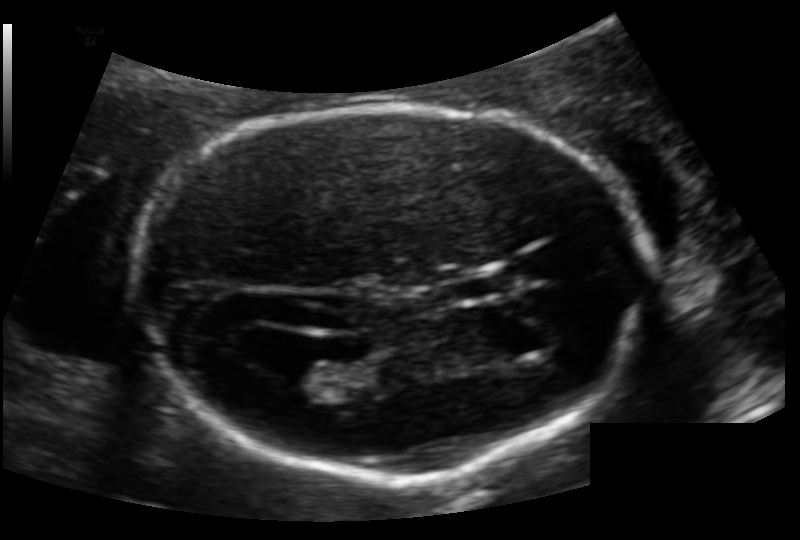
In this fetal head ultrasound, give the bounding box of the cavum septum pellucidum. Image width: 99.1 mm.

[448,266,515,307]